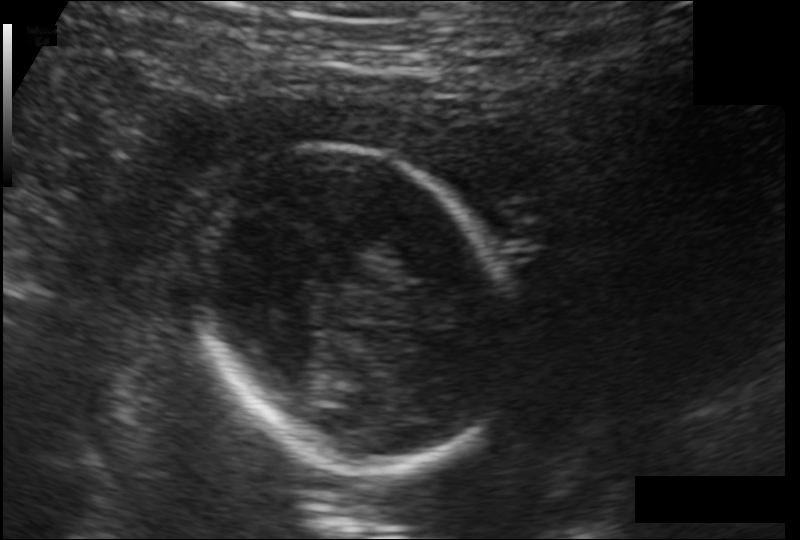
Fetal head ultrasound. Image width: 116.5 mm. Where is the fetal head?

Head bounding box: [189,147,526,465]